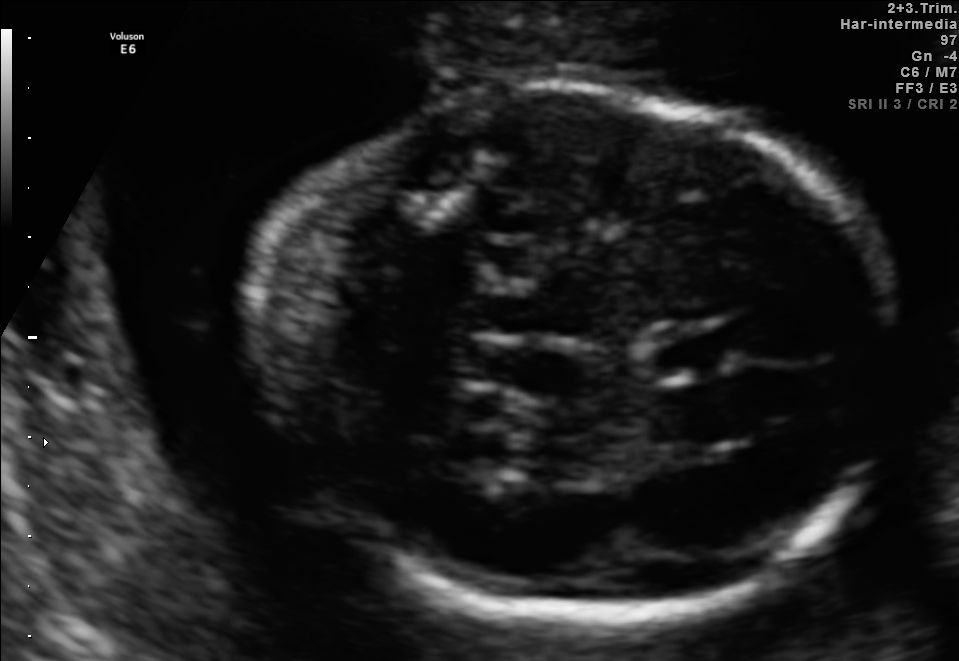
Fetal brain, trans-thalamic plane. Where is the fetal head?

Head bounding box: [252,86,893,625]